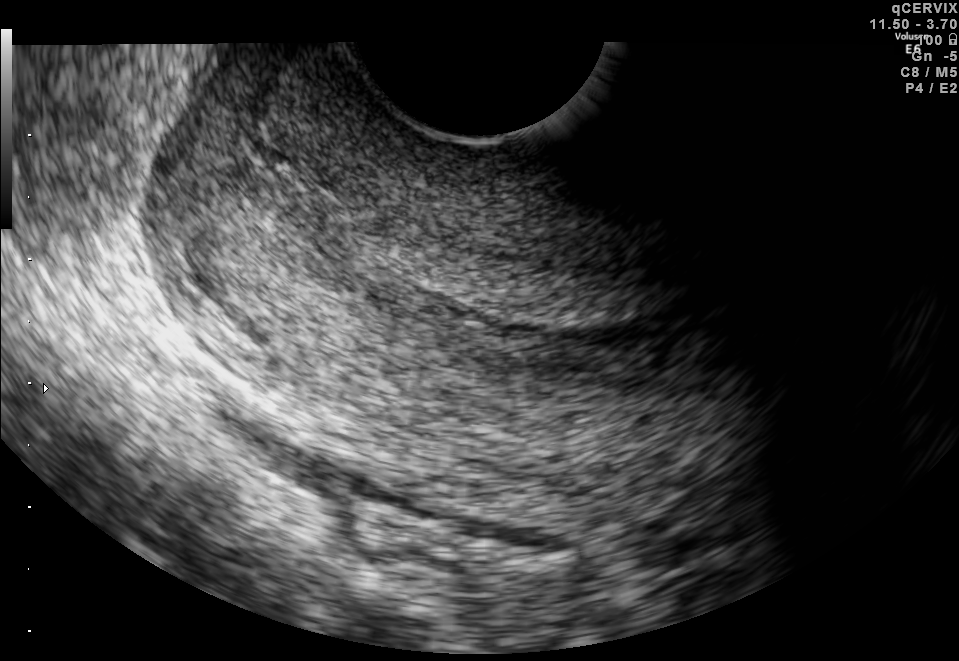
Identify the standard plane in this ultrasound image: fetal abdomen, fetal brain, fetal femur, fetal thorax, maternal cervix, or other. If it's fetal brain and one of the three standard brain planes (trans-thalamic, trans-cerebellum, trans-ventricular), name which.

Maternal cervix